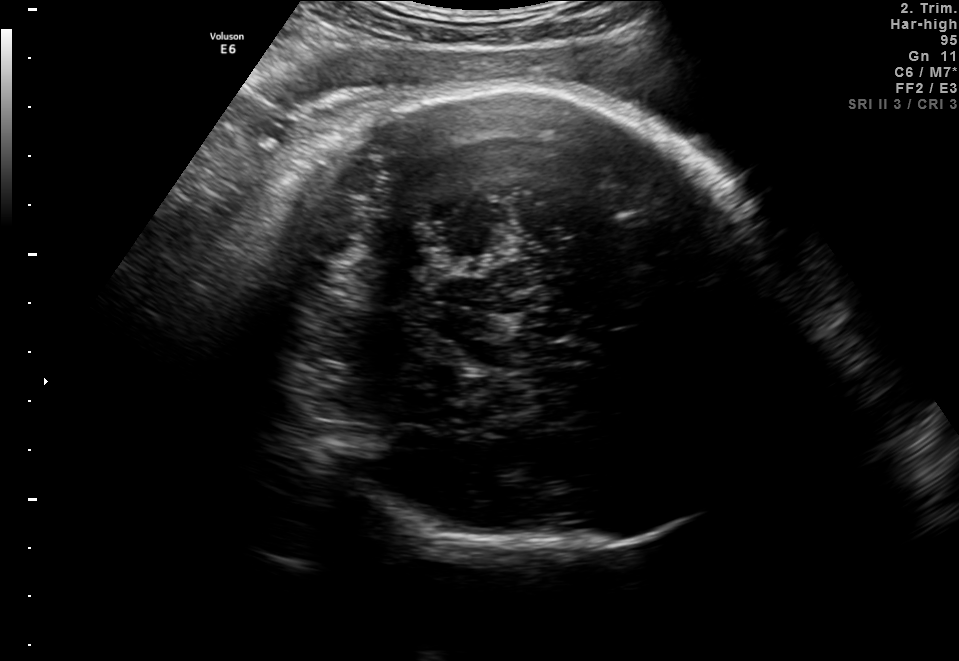
Fetal brain, trans-thalamic plane. Locate the fetal head.

Head: [246,88,787,555]